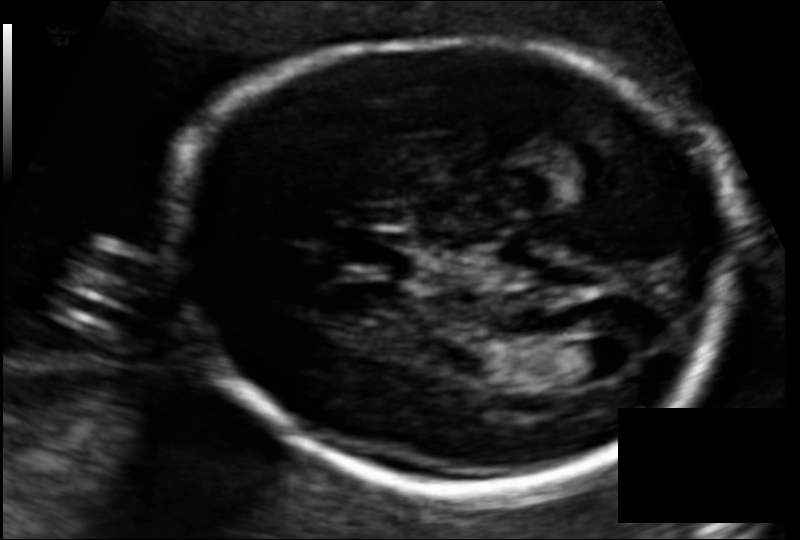
In this fetal head ultrasound, give bounding boxes for the head outline, cavum septum pellucidum (CSP), and lateral ventricle (LV), where visible. Image width: 86.4 mm.

Head: [164,40,729,487]
CSP: [342,228,416,277]
Lateral ventricle: [551,337,623,388]